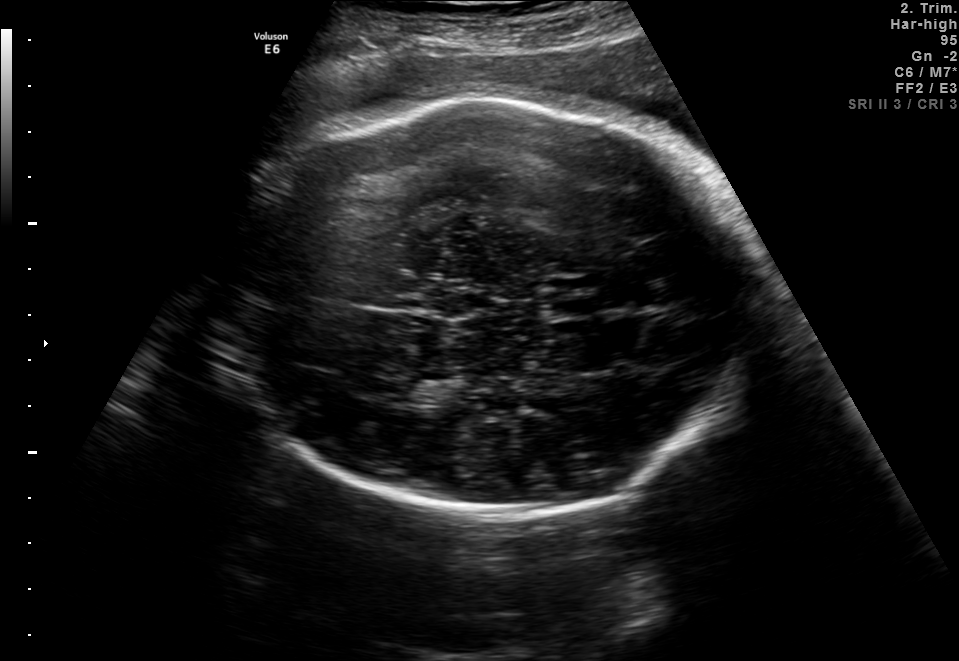
In this fetal brain, trans-thalamic plane, give the bounding box of the cavum septum pellucidum.

[545,292,599,323]